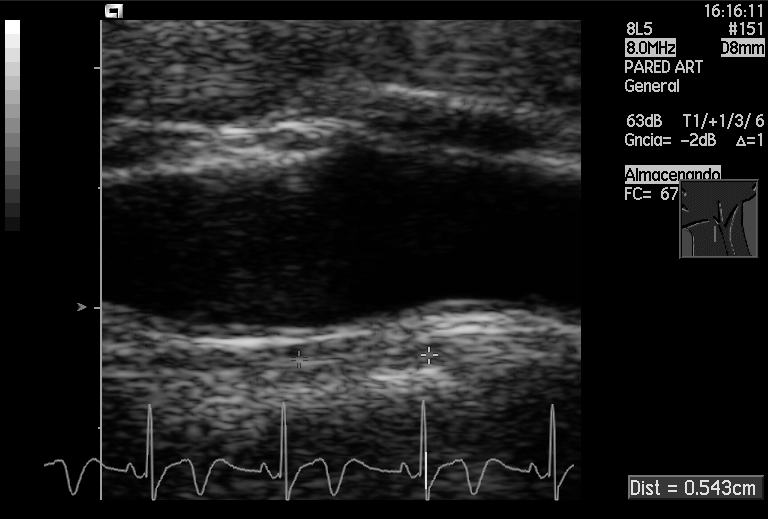
Classify this ultrasound image as one of these — fetal abdomen, fetal brain, fetal femur, fetal thorax, maternal cervix, or other. If it's fetal brain and one of the three standard brain planes (trans-thalamic, trans-cerebellum, trans-ventricular), name which.

Other